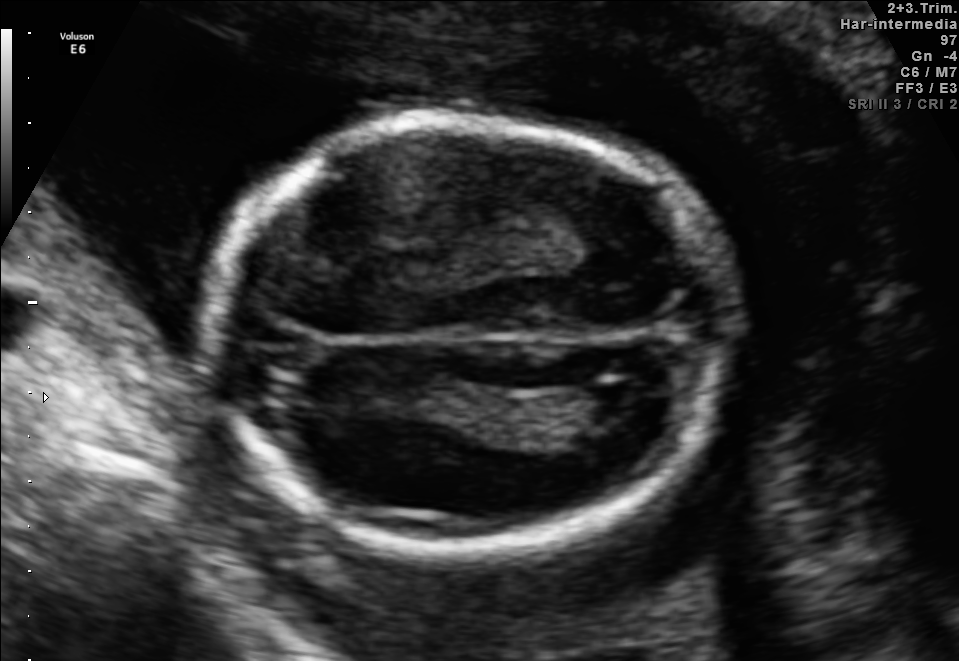
In this fetal brain, trans-ventricular plane, give the bounding box of the fetal head.

[191,108,748,559]